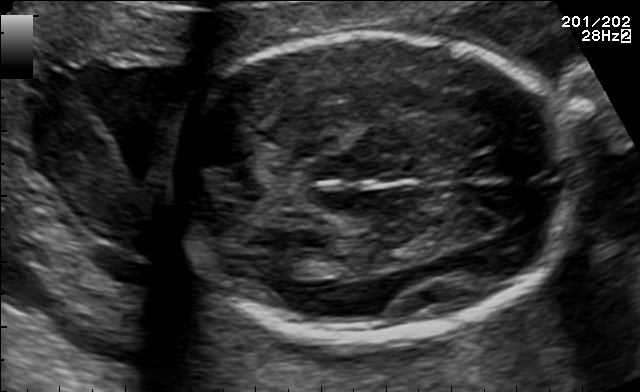
Fetal brain, trans-thalamic plane. Where is the lateral ventricle?

Lateral ventricle bounding box: [271,249,325,278]